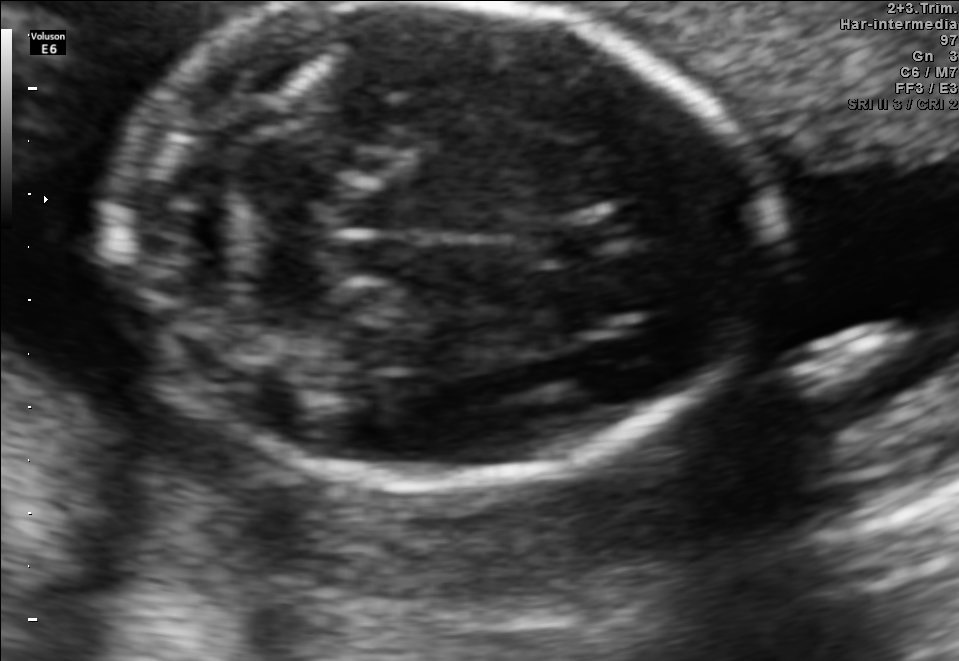
Fetal brain, trans-cerebellum plane. Locate the fetal head and, if visible, the cavum septum pellucidum (CSP) and lateral ventricle (LV). Give bounding boxes as [x1,y1,x2,y2].

Head: [108,5,763,482]
CSP: [529,203,626,269]